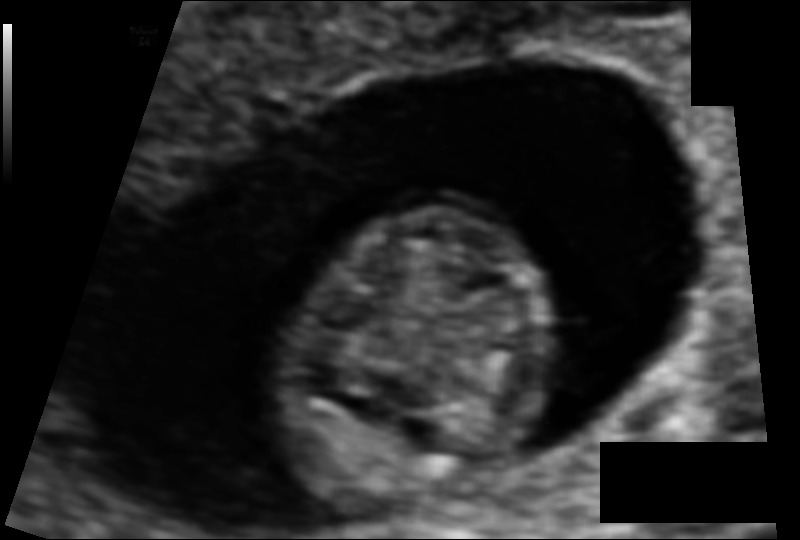
Fetal head ultrasound. Image width: 58.4 mm. Locate the fetal head.

Head: [279,209,545,512]